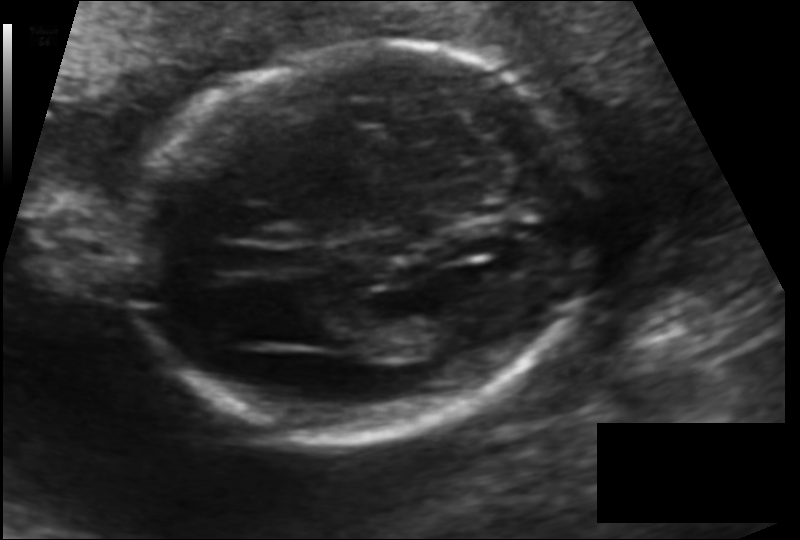
Fetal head ultrasound. Image width: 96.4 mm. Give [x1,y1,x2,y2] bounding boxes for each visible structure among: fetal head, CSP, LV.

Head: [132,44,590,434]